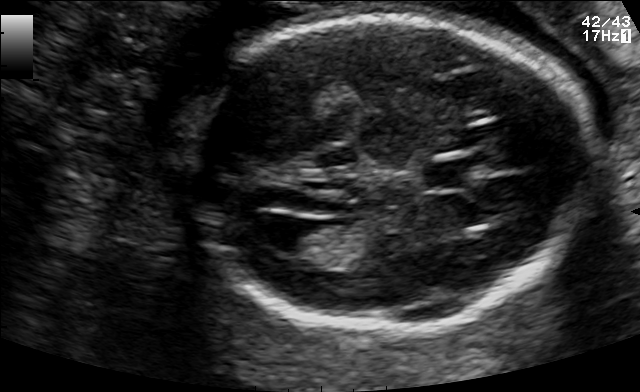
Fetal brain, trans-ventricular plane. Locate the fetal head and, if visible, the cavum septum pellucidum (CSP) and lateral ventricle (LV). Give bounding boxes as [x1,y1,x2,y2].

Head: [173,14,605,337]
CSP: [423,151,504,192]
Lateral ventricle: [252,212,320,256]